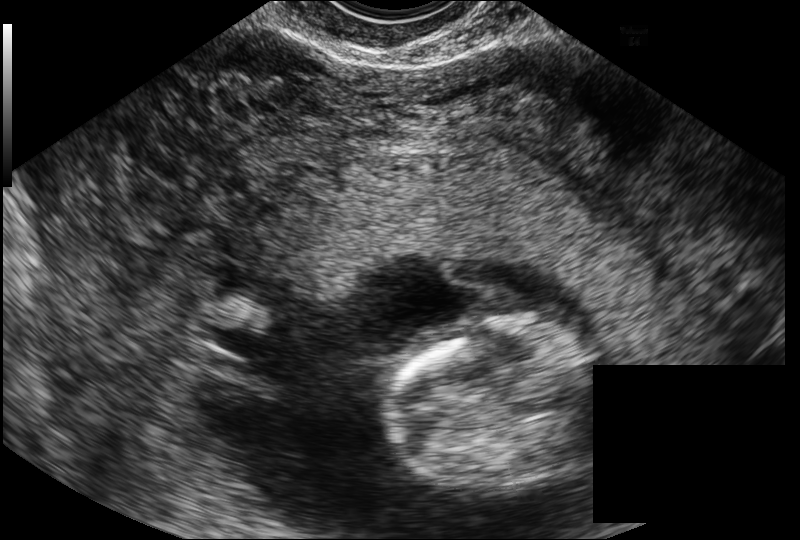
Fetal head ultrasound. Image width: 90.9 mm. Where is the fetal head?

Head bounding box: [384,319,593,489]